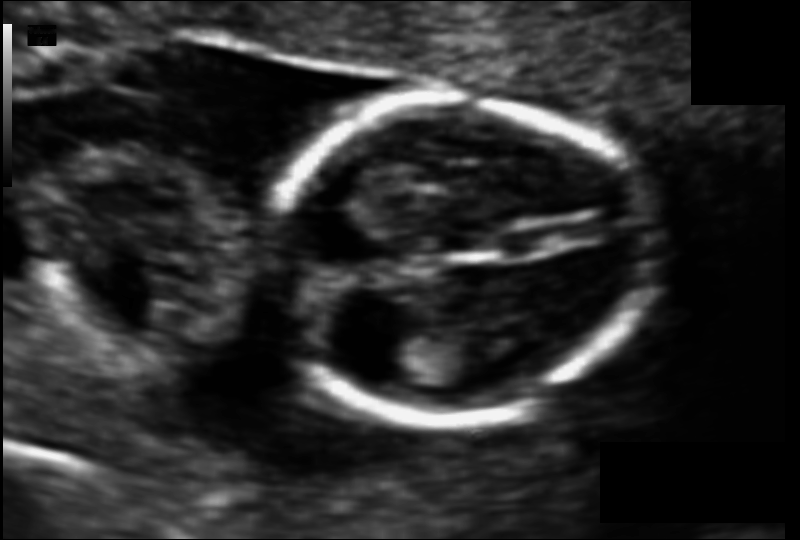
In this fetal head ultrasound, give the bounding box of the cavum septum pellucidum. Image width: 66.6 mm.

[497,224,560,263]